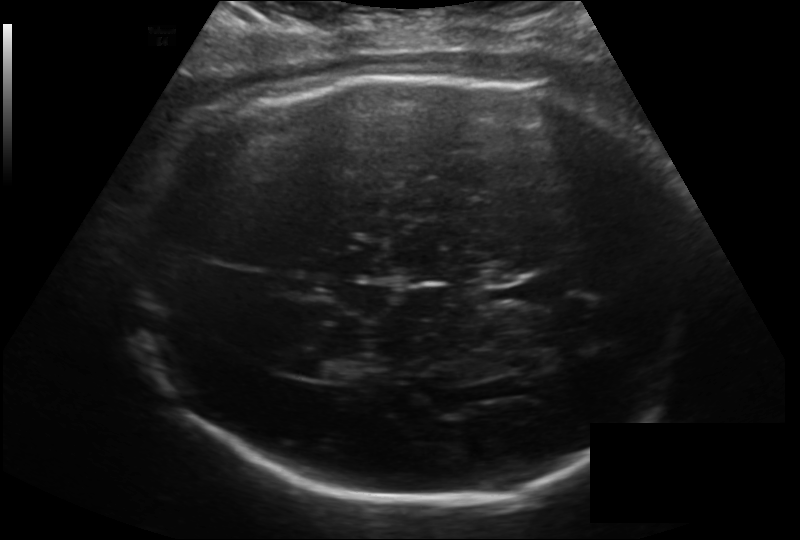
Fetal head ultrasound. Image width: 154.4 mm. Give [x1,y1,x2,y2] bounding boxes for each visible structure among: fetal head, CSP, LV.

Head: [126,75,707,502]
CSP: [515,265,585,306]
Lateral ventricle: [304,349,365,384]